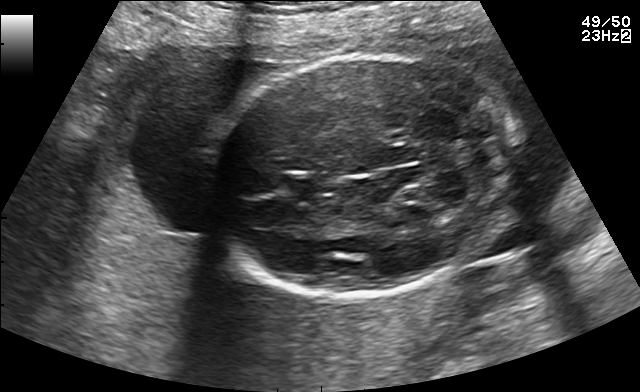
Fetal brain, trans-cerebellum plane. Where is the cavum septum pellucidum?

CSP bounding box: [286,172,336,197]